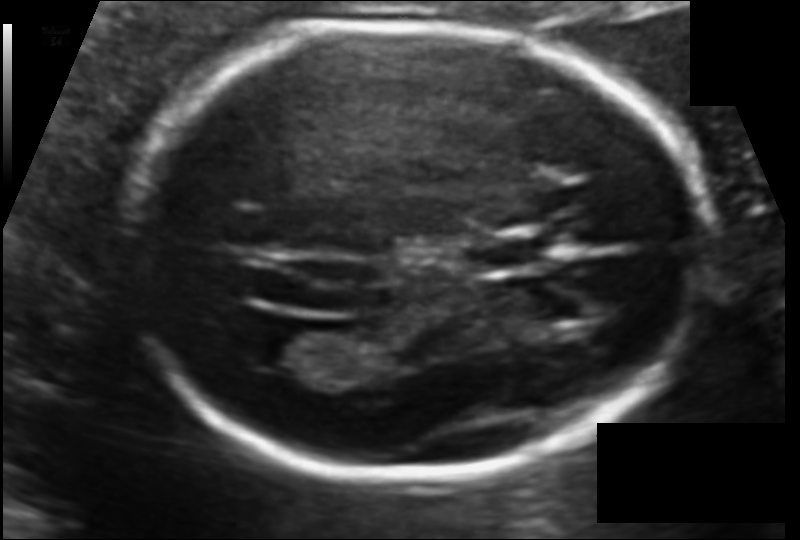
Measure the fetal head circumference shown in this ultrasound image. Image width: 85.6 mm.

Head circumference: 180.2 mm.